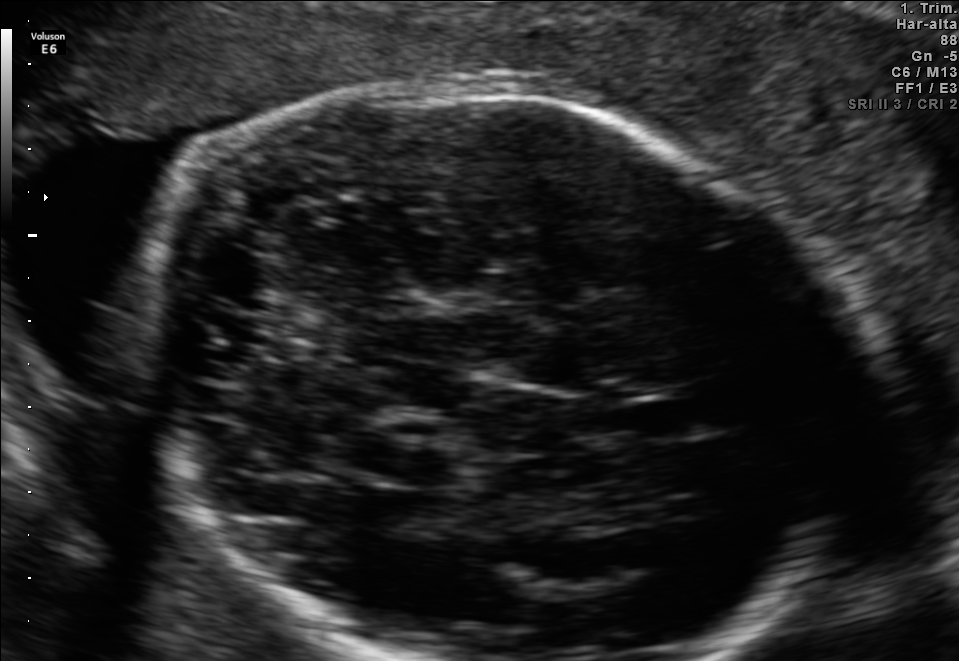
In this fetal brain, trans-thalamic plane, give the bounding box of the fetal head.

[131,72,838,657]